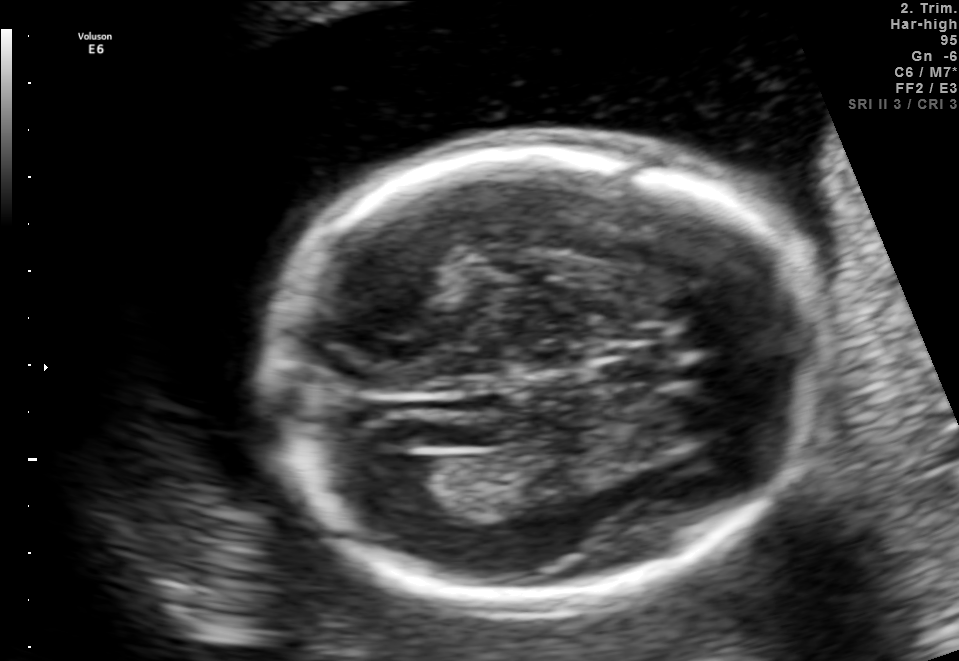
Fetal brain, trans-ventricular plane. Where is the fetal head?

Head bounding box: [257,125,834,622]